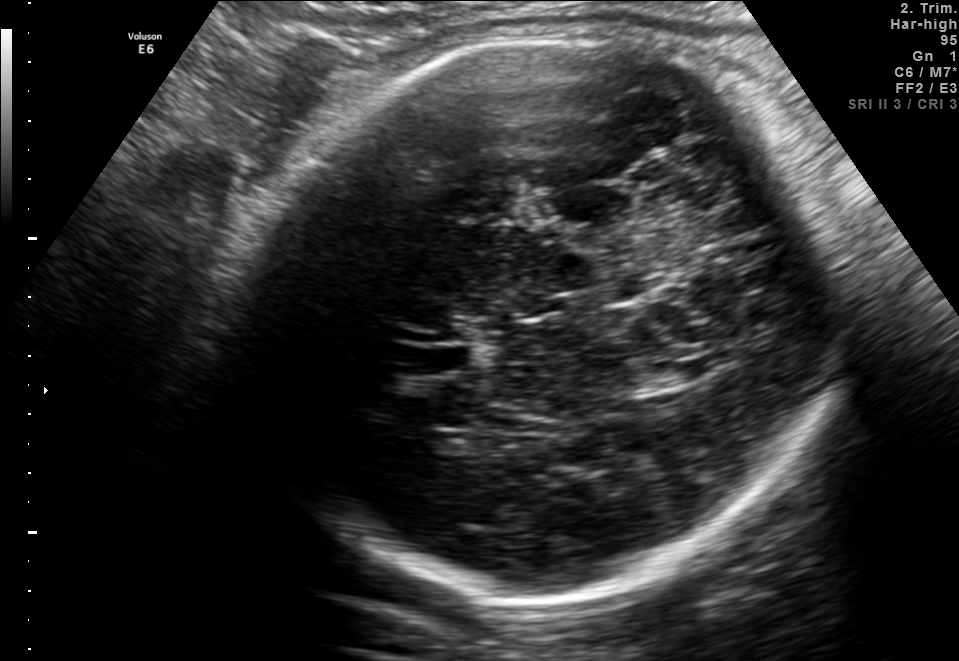
In this fetal brain, trans-thalamic plane, give bounding boxes for the head outline, cavum septum pellucidum (CSP), and lateral ventricle (LV), where visible.

Head: [231,37,842,602]
Lateral ventricle: [637,360,697,394]